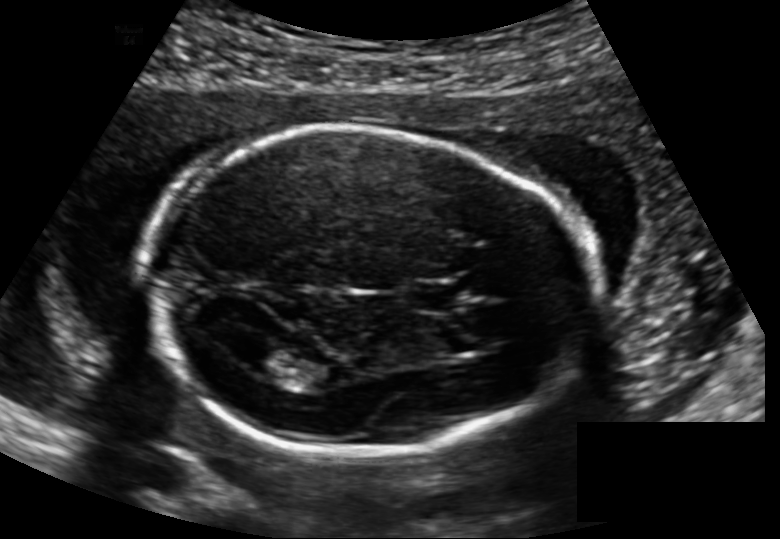
In this fetal head ultrasound, give the bounding box of the fetal head. Image width: 115.4 mm.

[143,126,583,456]